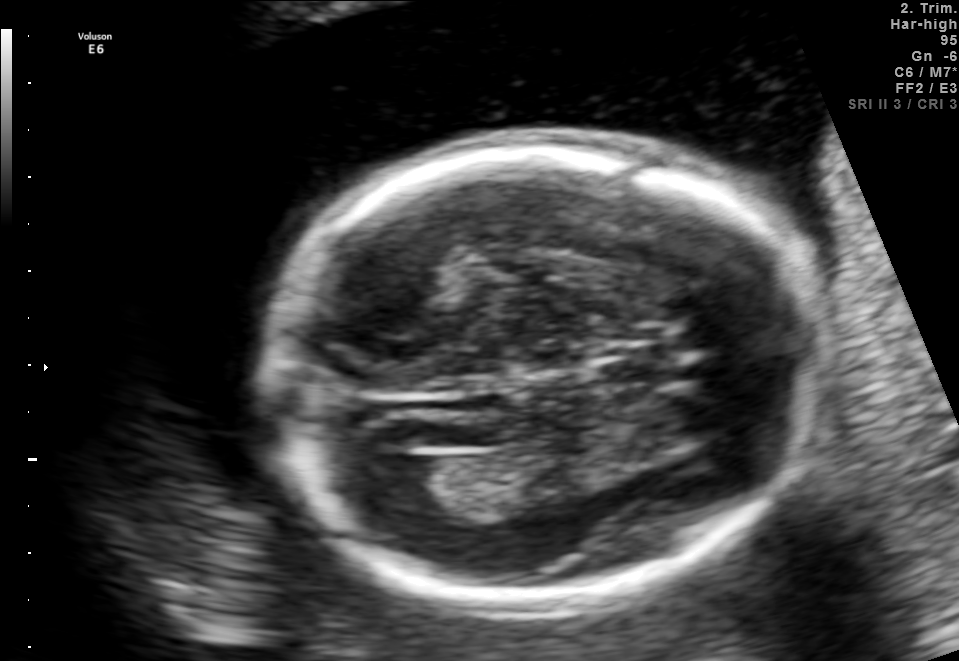
This is a 2D ultrasound frame. Does it show fetal abdomen, fetal brain, fetal femur, fetal thorax, maternal cervix, or other? If it's fetal brain and one of the three standard brain planes (trans-thalamic, trans-cerebellum, trans-ventricular), name which.

Fetal brain (trans-ventricular plane)